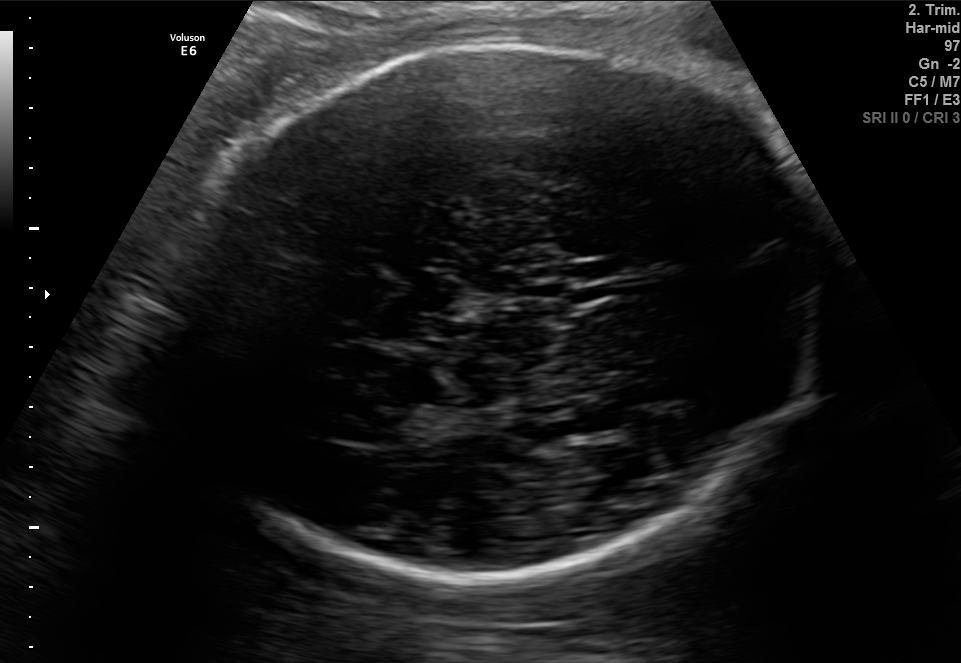
Fetal brain, trans-thalamic plane. Give [x1,y1,x2,y2] bounding boxes for each visible structure among: fetal head, CSP, LV.

Head: [179,36,832,585]